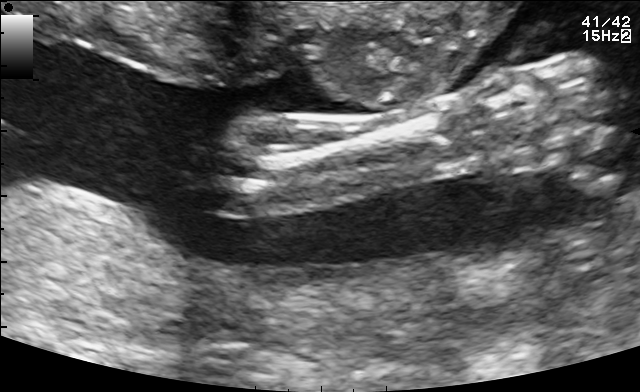
This is a 2D ultrasound frame. Does it show fetal abdomen, fetal brain, fetal femur, fetal thorax, maternal cervix, or other? If it's fetal brain and one of the three standard brain planes (trans-thalamic, trans-cerebellum, trans-ventricular), name which.

Other